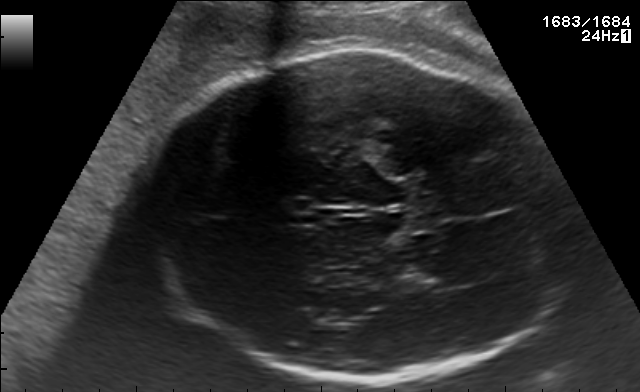
Fetal brain, trans-thalamic plane. Locate the fetal head and, if visible, the cavum septum pellucidum (CSP) and lateral ventricle (LV). Give bounding boxes as [x1,y1,x2,y2].

Head: [136,47,564,382]